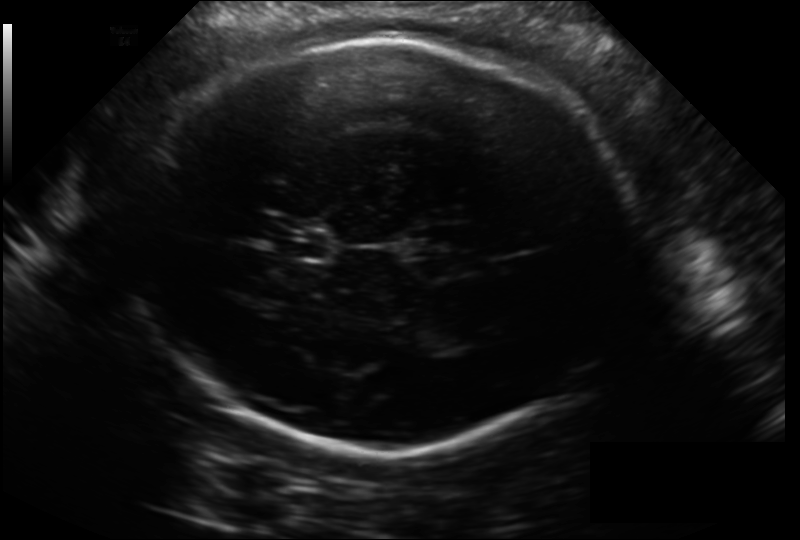
Fetal head ultrasound. Image width: 168.5 mm. Where is the fetal head?

Head bounding box: [130,37,630,451]